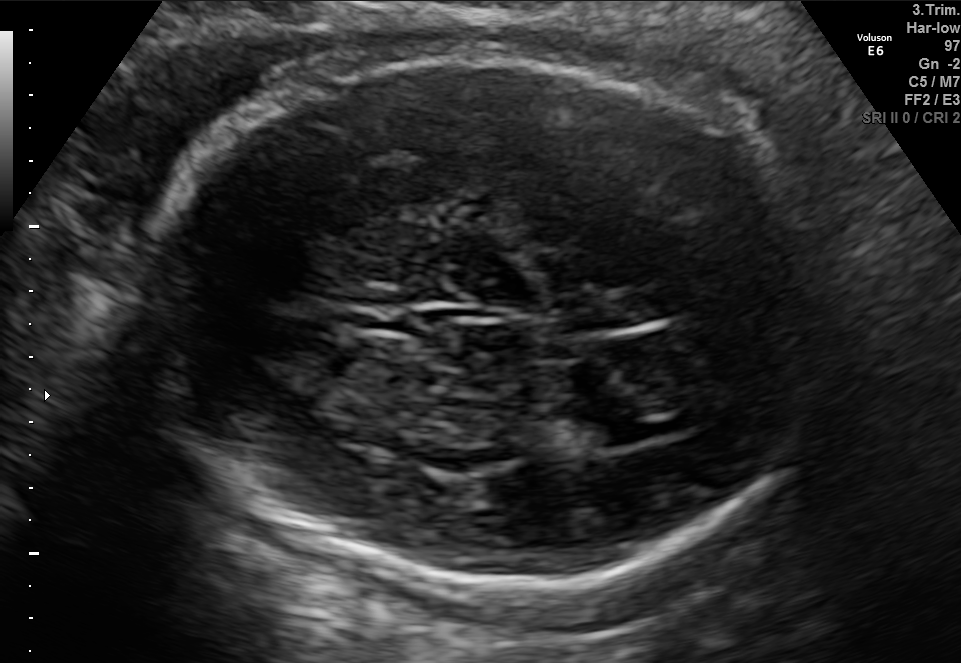
In this fetal brain, trans-ventricular plane, give the bounding box of the lateral ventricle.

[605,419,657,447]